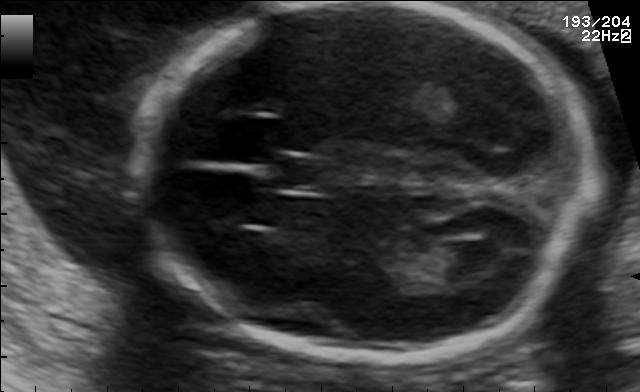
Fetal brain, trans-ventricular plane. Where is the lateral ventricle?

Lateral ventricle bounding box: [447,238,512,283]